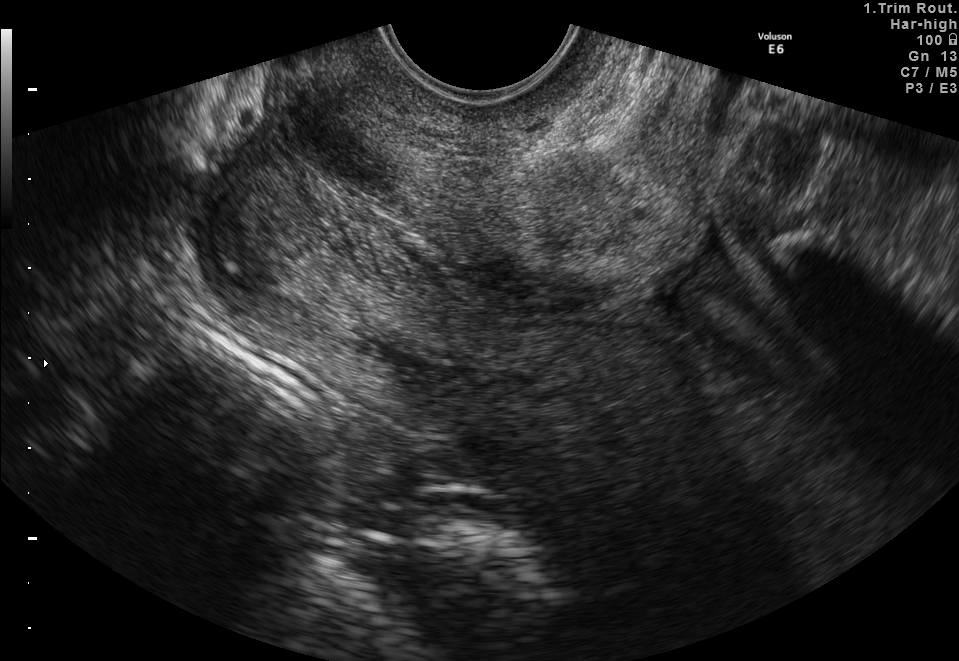
Identify the standard plane in this ultrasound image: fetal abdomen, fetal brain, fetal femur, fetal thorax, maternal cervix, or other. If it's fetal brain and one of the three standard brain planes (trans-thalamic, trans-cerebellum, trans-ventricular), name which.

Maternal cervix